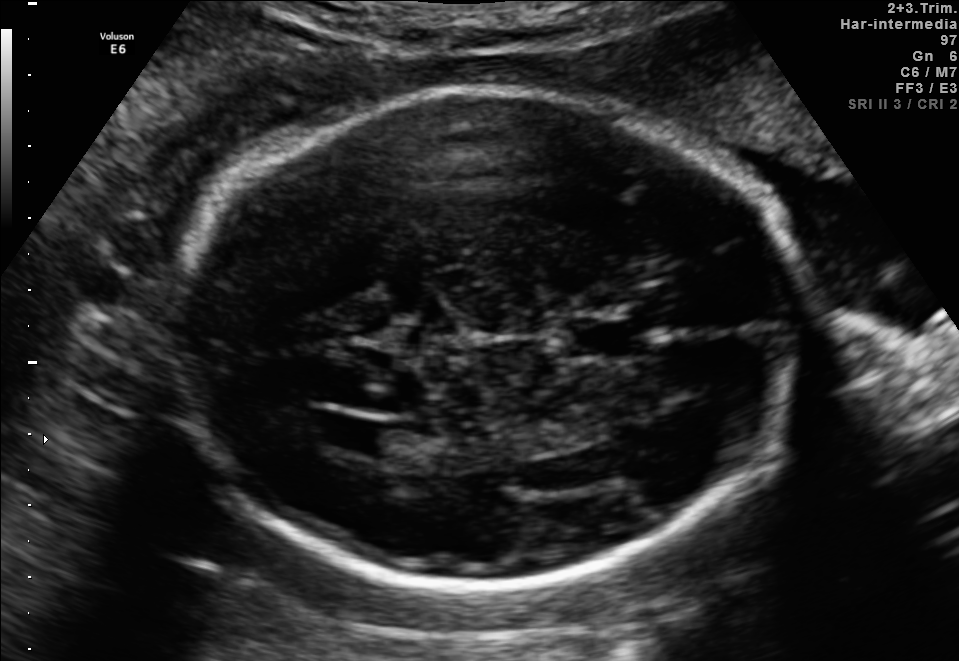
In this fetal brain, trans-ventricular plane, give the bounding box of the lateral ventricle.

[320,411,383,458]